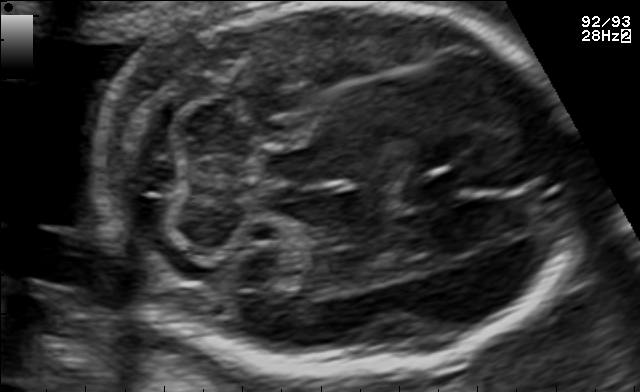
Fetal brain, trans-cerebellum plane. Where is the fetal head?

Head bounding box: [102,2,570,381]